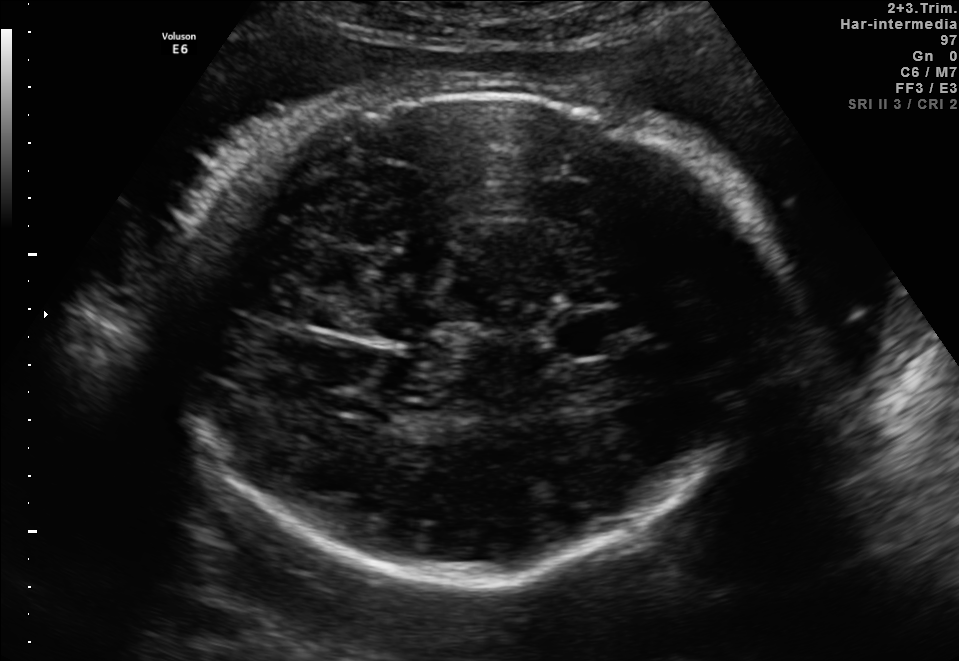
Fetal brain, trans-thalamic plane. Where is the fetal head?

Head bounding box: [157,90,776,583]